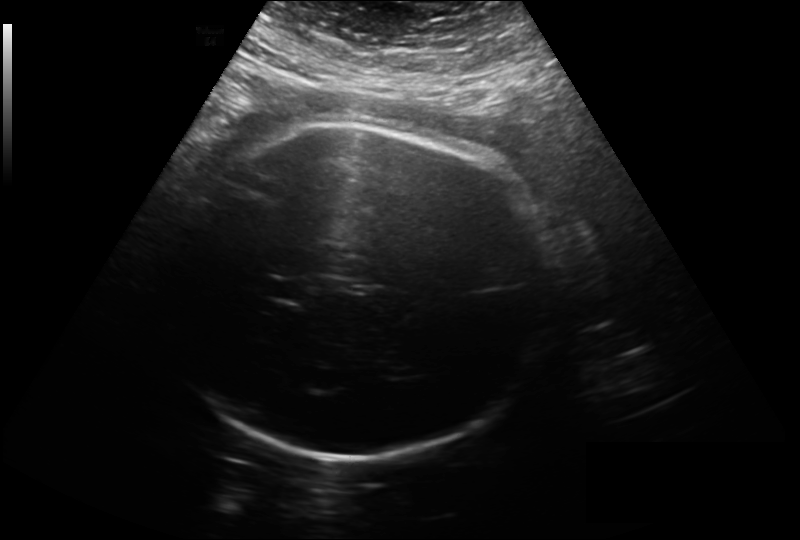
Fetal head ultrasound. Image width: 208.8 mm. Where is the cavum septum pellucidum?

CSP bounding box: [262,274,308,305]